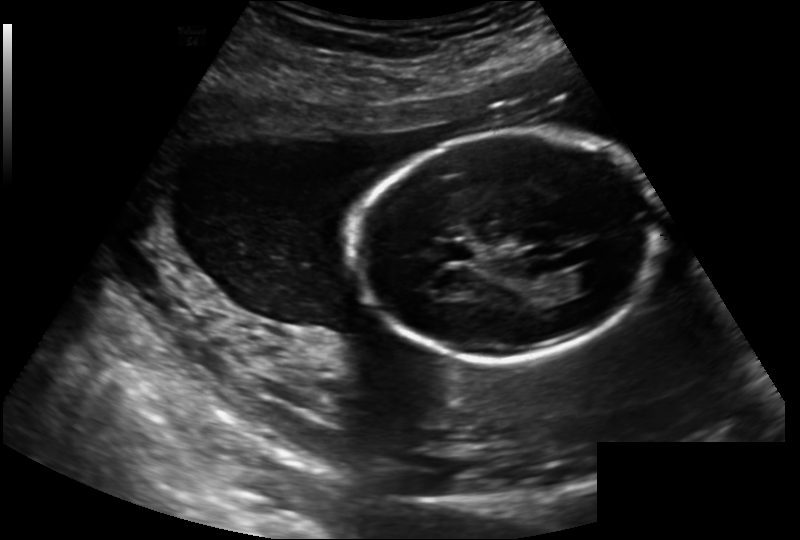
What is the fetal head circumference? Image width is 161.7 mm.

175.9 mm